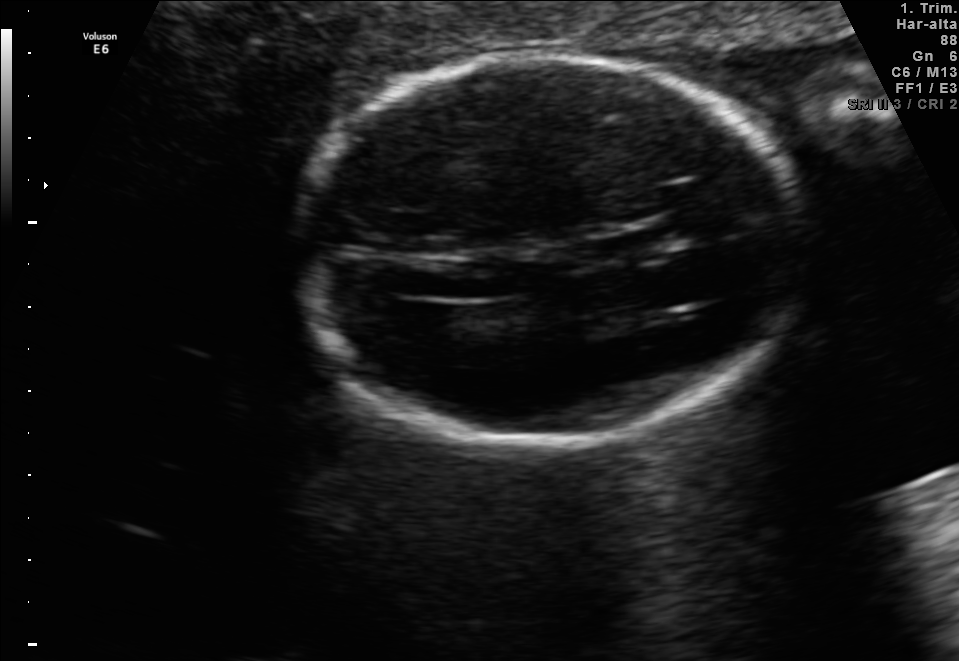
In this fetal brain, trans-thalamic plane, give bounding boxes for the head outline, cavum septum pellucidum (CSP), and lateral ventricle (LV), where visible.

Head: [297,58,804,443]